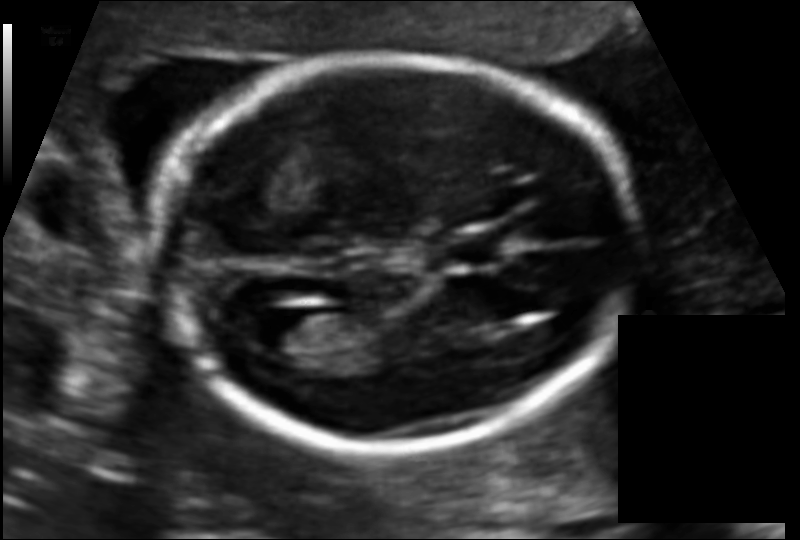
Fetal head ultrasound. Image width: 87.1 mm. Locate the fetal head and, if visible, the cavum septum pellucidum (CSP) and lateral ventricle (LV). Give bounding boxes as [x1,y1,x2,y2].

Head: [158,55,636,446]
CSP: [443,234,501,268]
Lateral ventricle: [239,305,319,352]